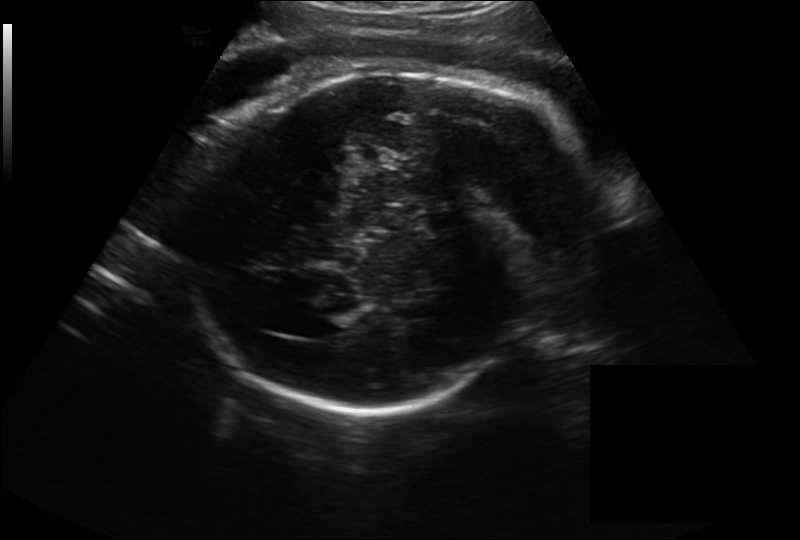
Fetal head ultrasound. Image width: 209.3 mm. Give [x1,y1,x2,y2] bounding boxes for each visible structure among: fetal head, CSP, LV.

Head: [189,67,585,411]
Lateral ventricle: [305,312,353,338]